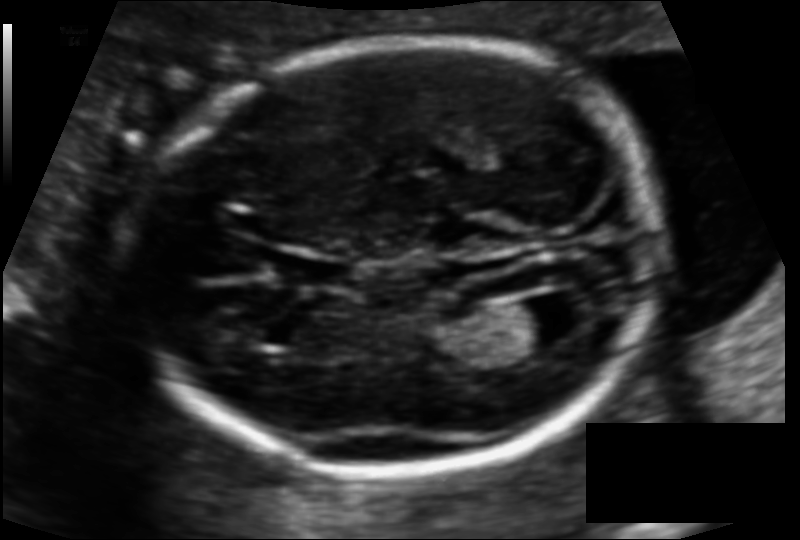
Fetal head ultrasound. Image width: 88.1 mm. Locate the lateral ventricle.

Lateral ventricle: [502,288,585,354]